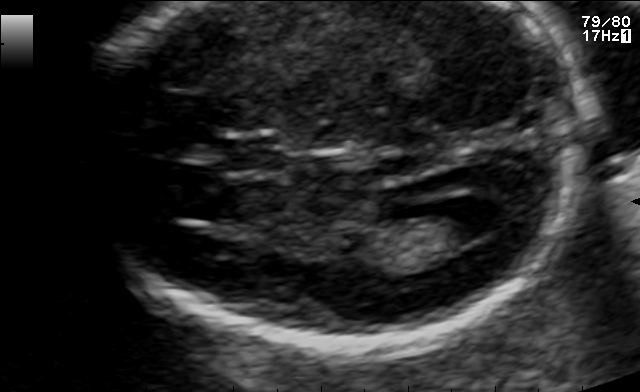
Fetal brain, trans-ventricular plane. Locate the lateral ventricle.

Lateral ventricle: [424,184,511,251]